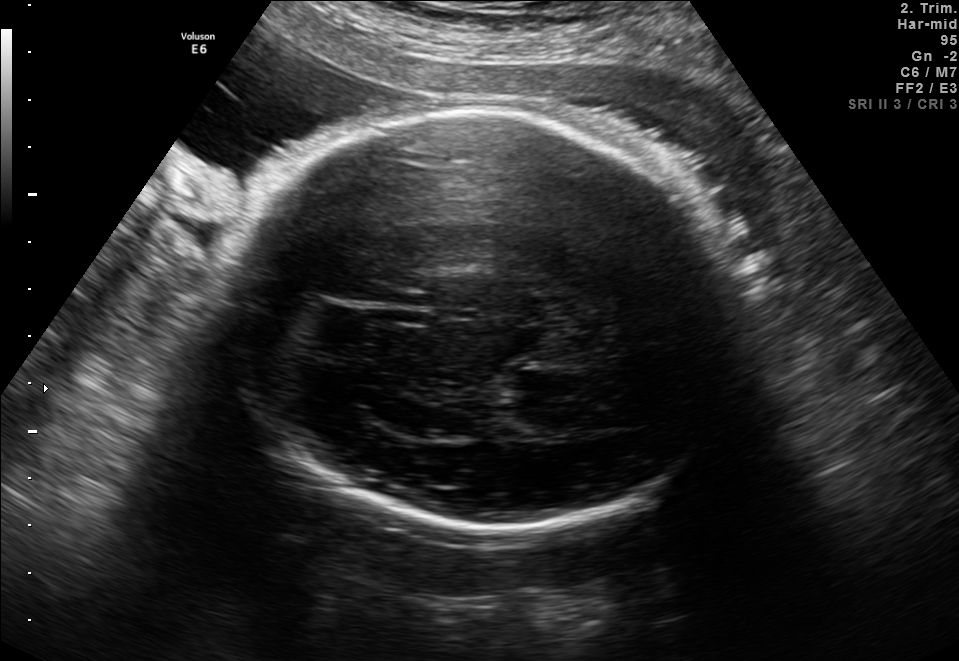
Which standard ultrasound plane is shown: fetal abdomen, fetal brain, fetal femur, fetal thorax, maternal cervix, or other? If it's fetal brain and one of the three standard brain planes (trans-thalamic, trans-cerebellum, trans-ventricular), name which.

Fetal brain (trans-thalamic plane)